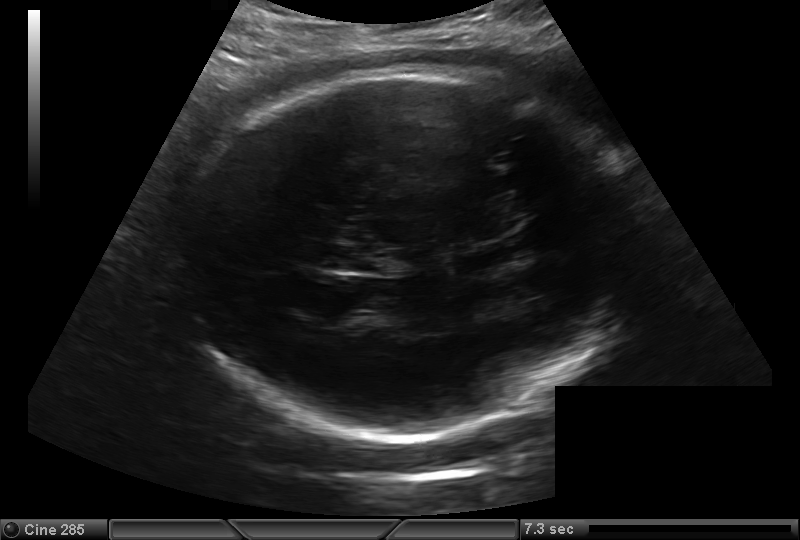
In this fetal head ultrasound, give bounding boxes for the head outline, cavum septum pellucidum (CSP), and lateral ventricle (LV), where visible. Image width: 173.2 mm.

Head: [189,66,631,441]